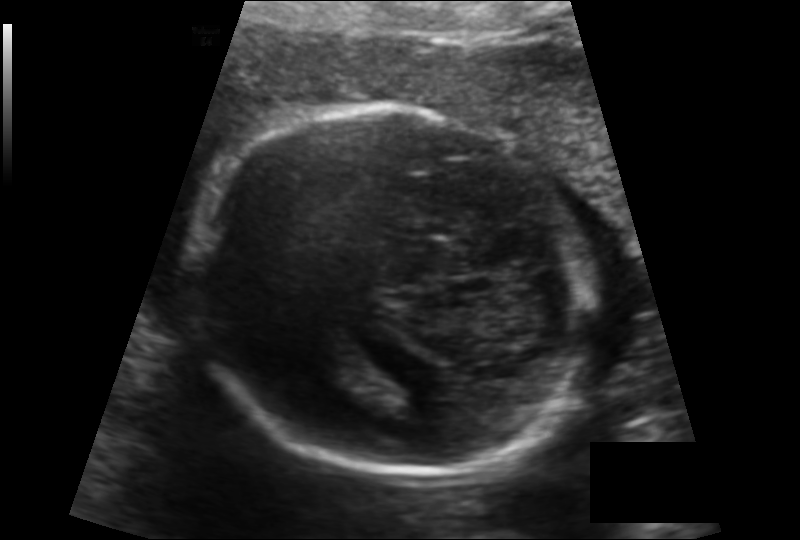
Estimate the fetal head circumference from this 2D ultrasound.

Head circumference: 178.0 mm (image width 113.4 mm).